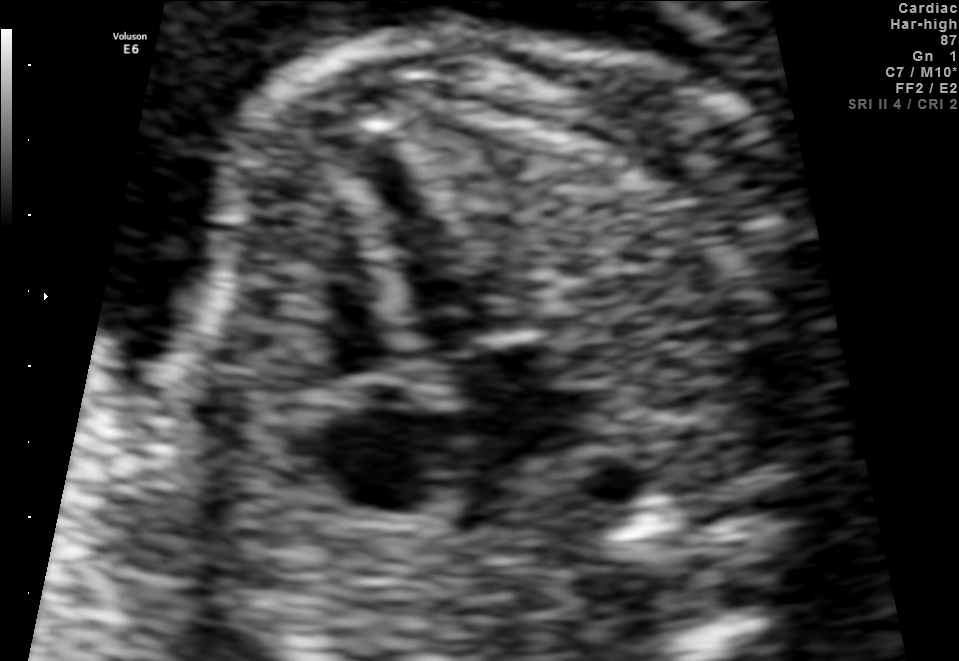
This is a 2D ultrasound frame. Does it show fetal abdomen, fetal brain, fetal femur, fetal thorax, maternal cervix, or other? If it's fetal brain and one of the three standard brain planes (trans-thalamic, trans-cerebellum, trans-ventricular), name which.

Fetal thorax